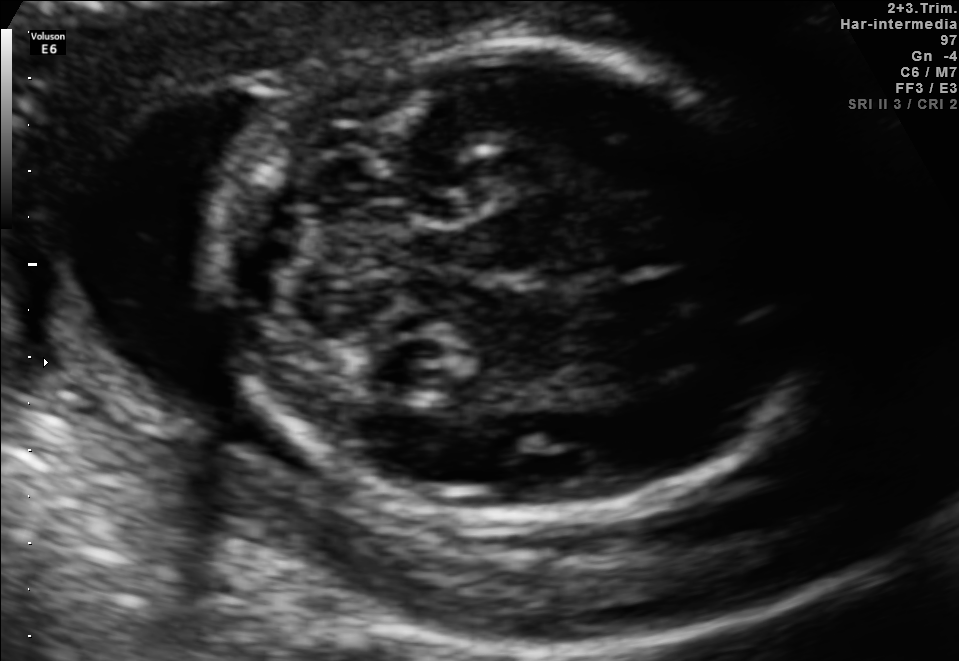
Fetal brain, trans-cerebellum plane. Locate the fetal head and, if visible, the cavum septum pellucidum (CSP) and lateral ventricle (LV). Give bounding boxes as [x1,y1,x2,y2].

Head: [212,42,831,515]